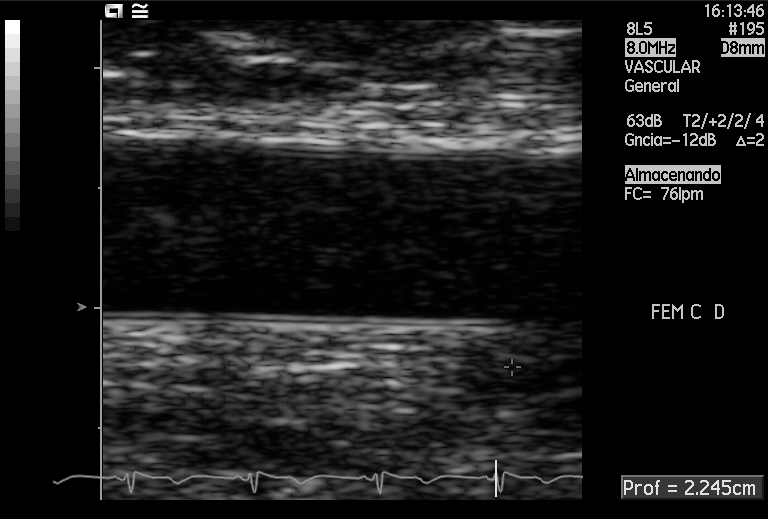
Which standard ultrasound plane is shown: fetal abdomen, fetal brain, fetal femur, fetal thorax, maternal cervix, or other? If it's fetal brain and one of the three standard brain planes (trans-thalamic, trans-cerebellum, trans-ventricular), name which.

Other